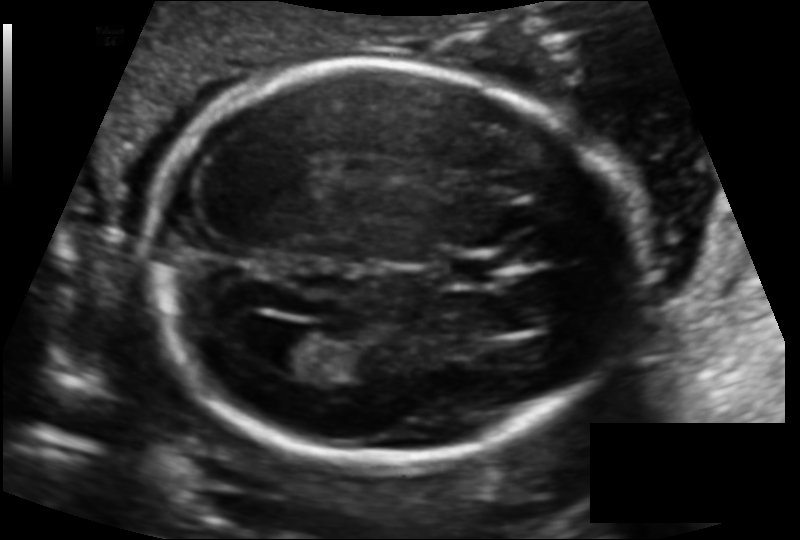
Fetal head ultrasound. Image width: 100.1 mm. Locate the lateral ventricle.

Lateral ventricle: [260,322,334,380]